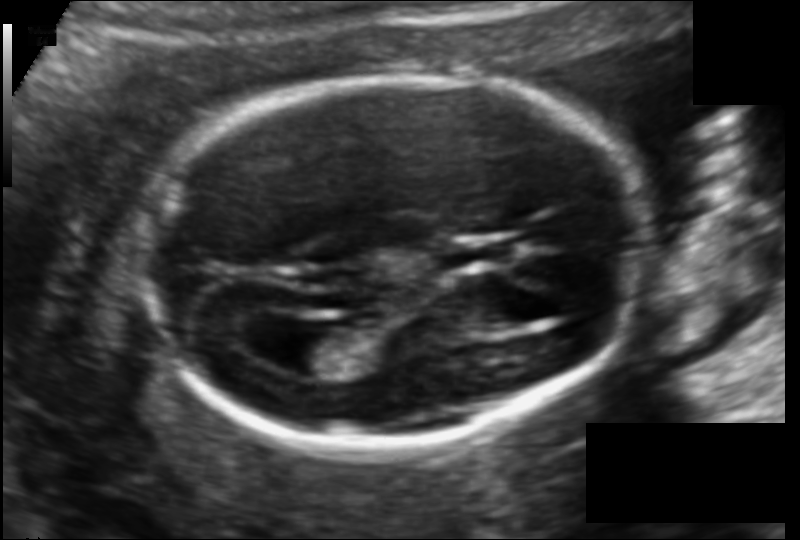
In this fetal head ultrasound, give the bounding box of the cavum septum pellucidum. Image width: 91.5 mm.

[441,237,507,273]